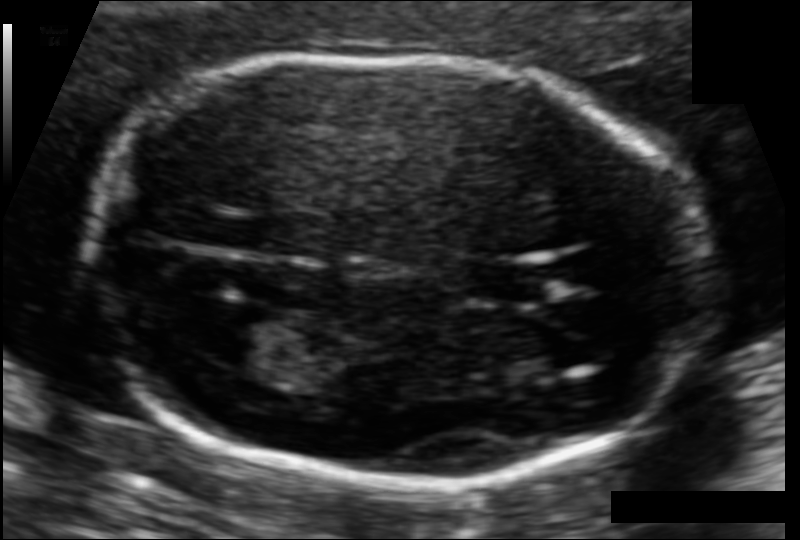
Fetal head ultrasound. Image width: 73.9 mm. Locate the lateral ventricle.

Lateral ventricle: [195,296,293,376]